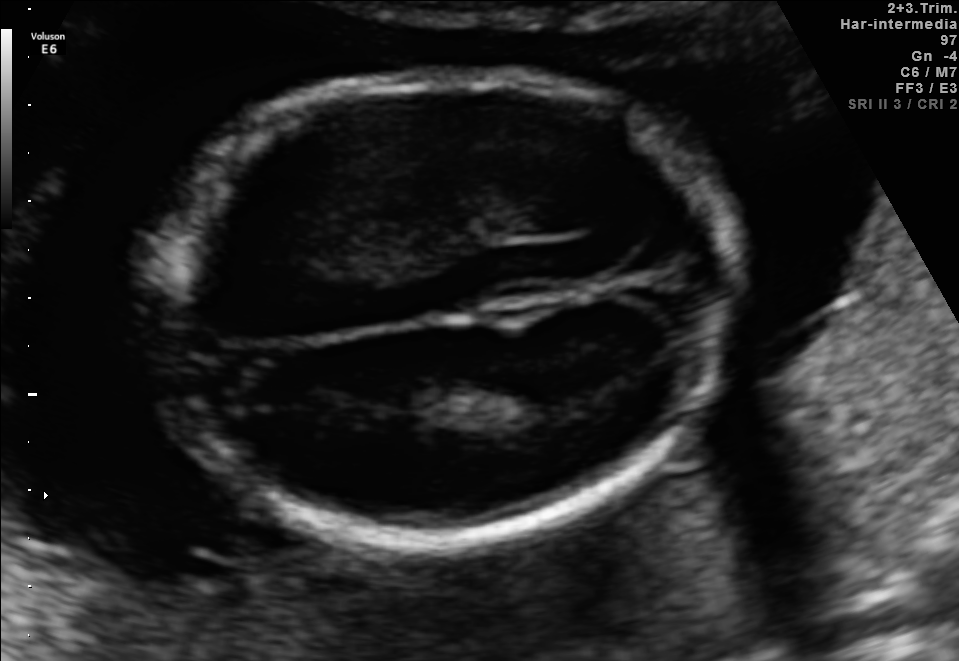
Identify the standard plane in this ultrasound image: fetal abdomen, fetal brain, fetal femur, fetal thorax, maternal cervix, or other. If it's fetal brain and one of the three standard brain planes (trans-thalamic, trans-cerebellum, trans-ventricular), name which.

Fetal brain (trans-thalamic plane)